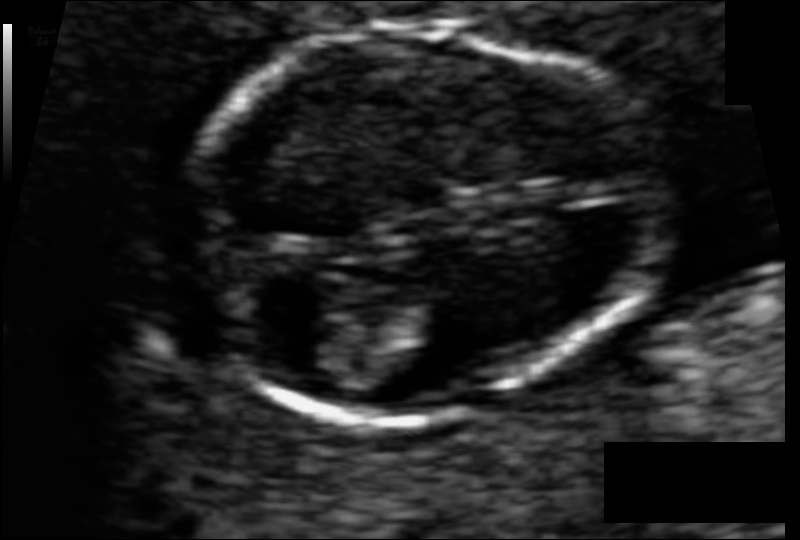
Fetal head ultrasound. Image width: 43.8 mm. Where is the fetal head?

Head bounding box: [185,18,652,419]